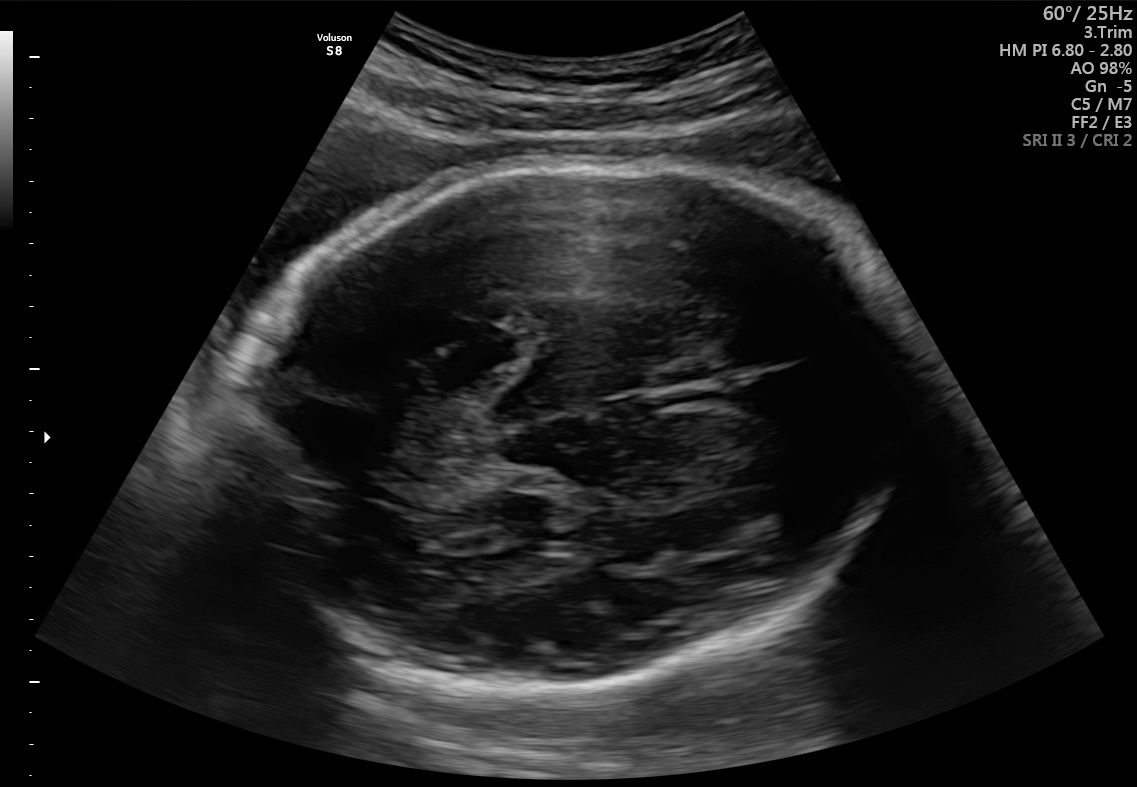
In this fetal brain, trans-thalamic plane, give bounding boxes for the head outline, cavum septum pellucidum (CSP), and lateral ventricle (LV), where visible.

Head: [243,163,894,686]